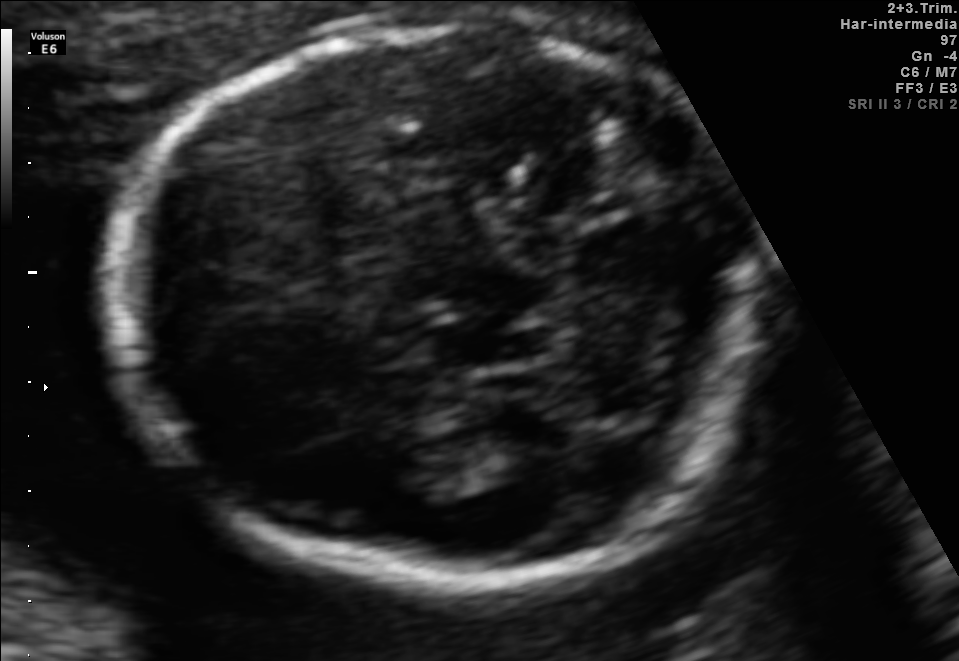
Fetal brain, trans-thalamic plane. Locate the fetal head.

Head: [110,18,763,583]